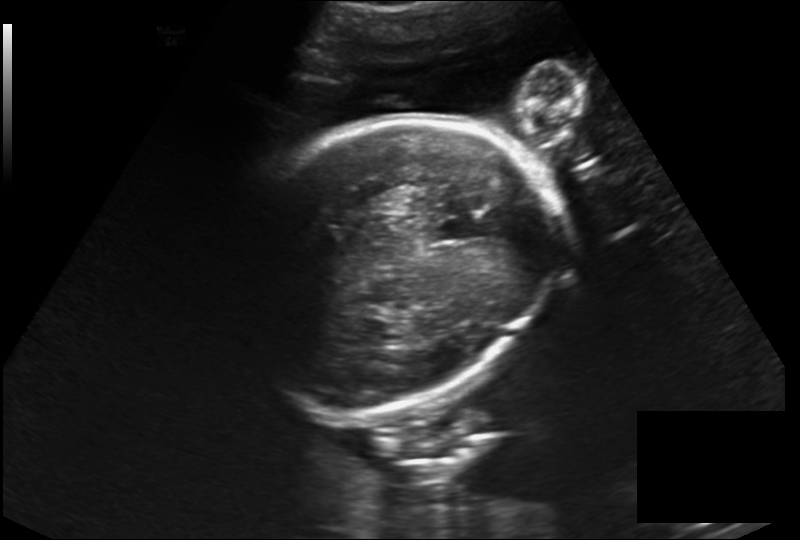
Estimate the fetal head circumference from this 2D ultrasound.

Head circumference: 225.2 mm (image width 184.3 mm).